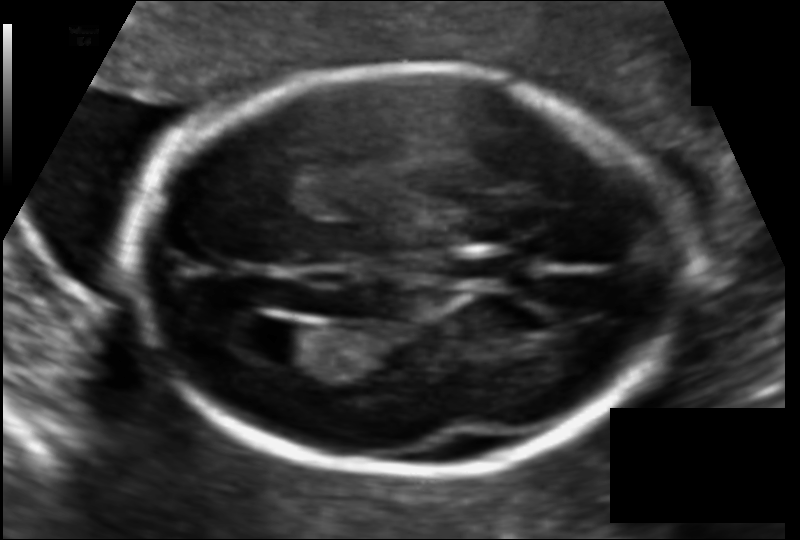
Fetal head ultrasound. Image width: 89.2 mm. Locate the cavum septum pellucidum.

CSP: [450,252,517,284]